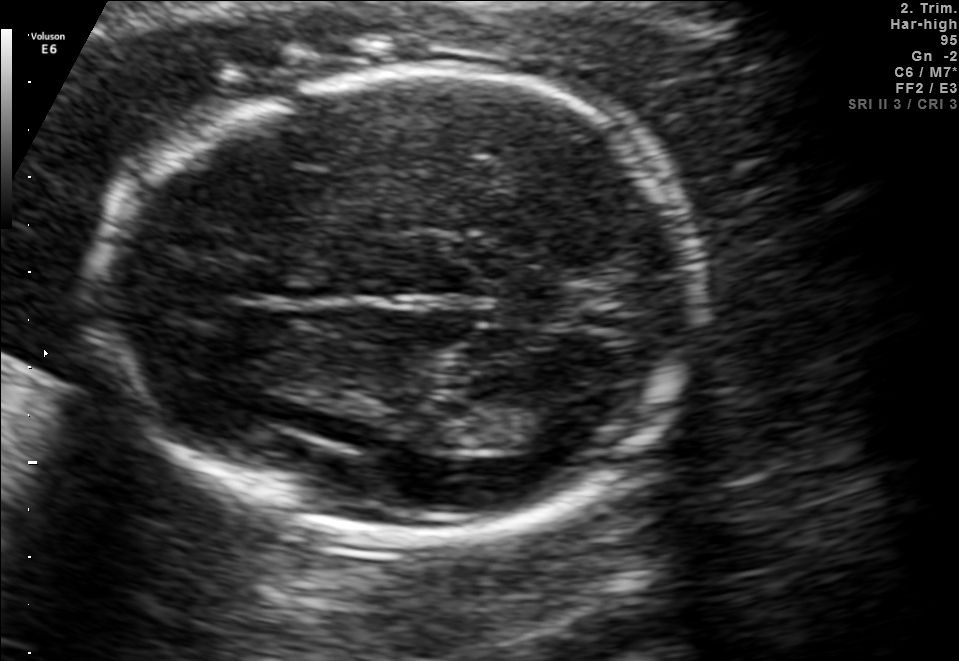
Fetal brain, trans-thalamic plane. Locate the lateral ventricle.

Lateral ventricle: [492,400,586,455]